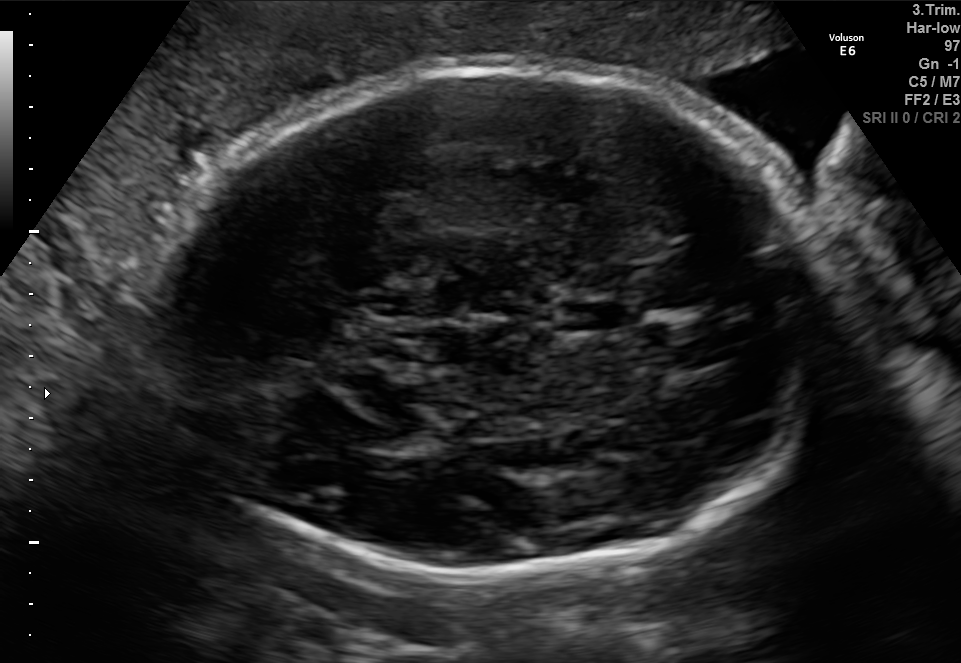
Fetal brain, trans-thalamic plane. Locate the fetal head and, if visible, the cavum septum pellucidum (CSP) and lateral ventricle (LV). Give bounding boxes as [x1,y1,x2,y2].

Head: [154,60,827,575]
CSP: [555,300,625,332]